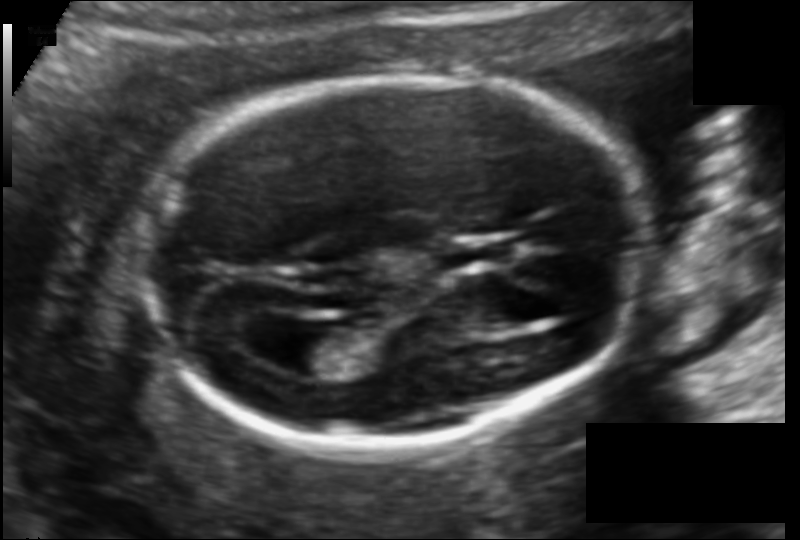
In this fetal head ultrasound, give the bounding box of the fetal head. Image width: 91.5 mm.

[141,77,646,447]